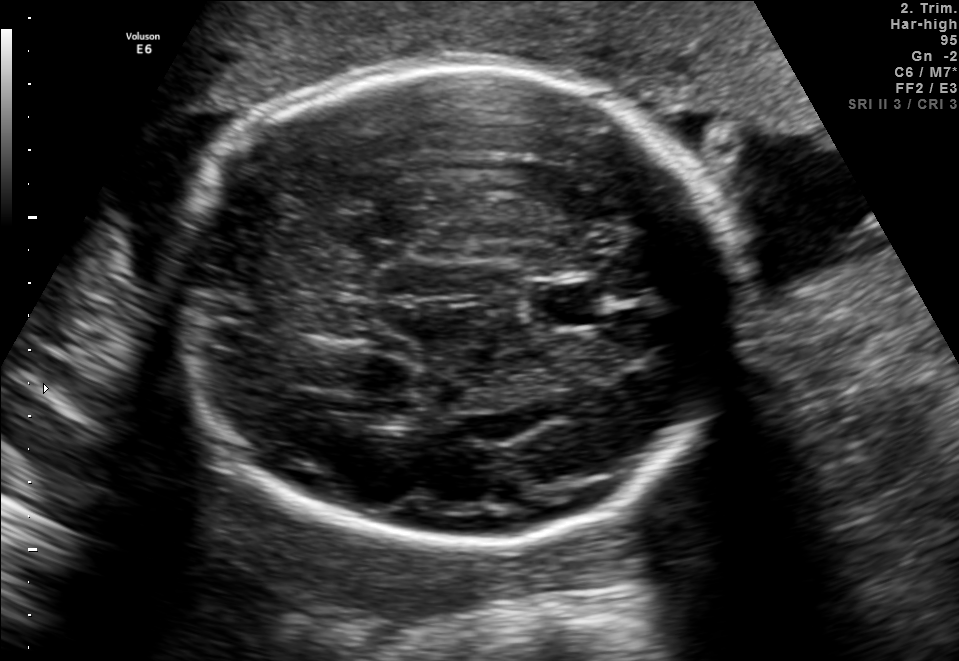
Fetal brain, trans-thalamic plane. Where is the lateral ventricle?

Lateral ventricle bounding box: [351,397,422,428]